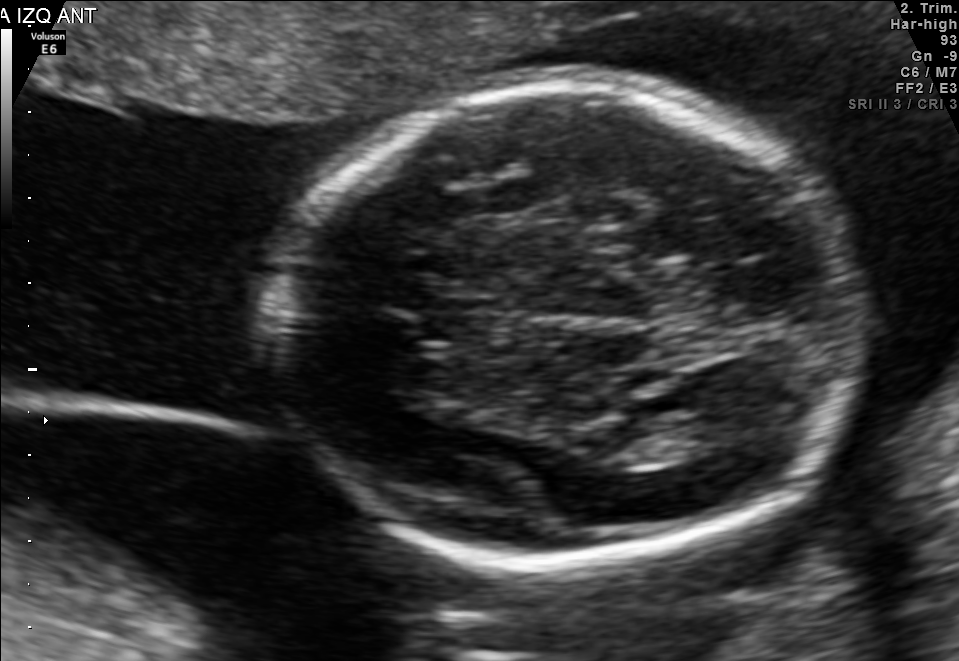
Fetal brain, trans-thalamic plane. Where is the fetal head?

Head bounding box: [277,85,866,564]